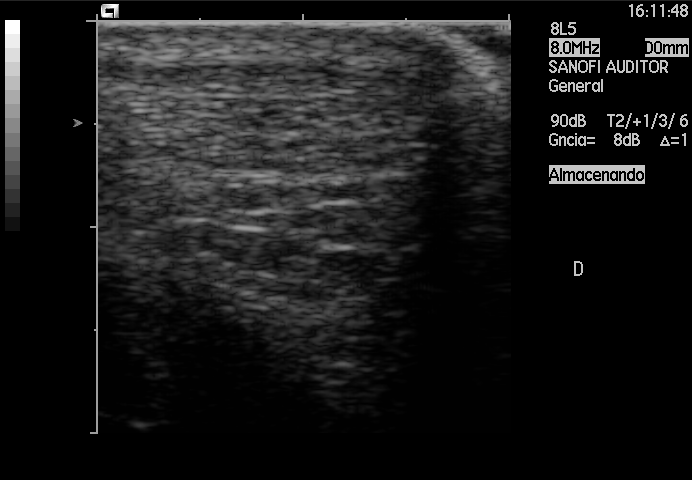
Identify the standard plane in this ultrasound image: fetal abdomen, fetal brain, fetal femur, fetal thorax, maternal cervix, or other. If it's fetal brain and one of the three standard brain planes (trans-thalamic, trans-cerebellum, trans-ventricular), name which.

Other